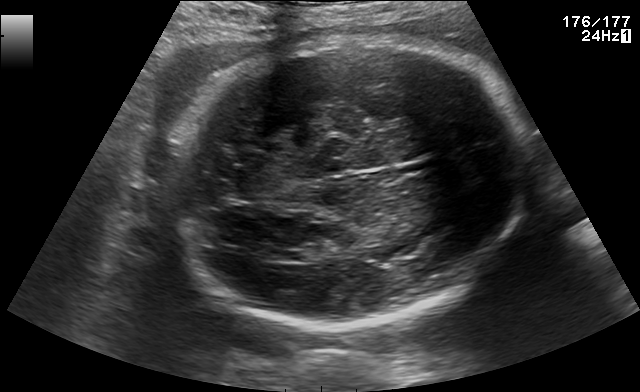
In this fetal brain, trans-thalamic plane, give the bounding box of the fetal head.

[164,37,527,321]